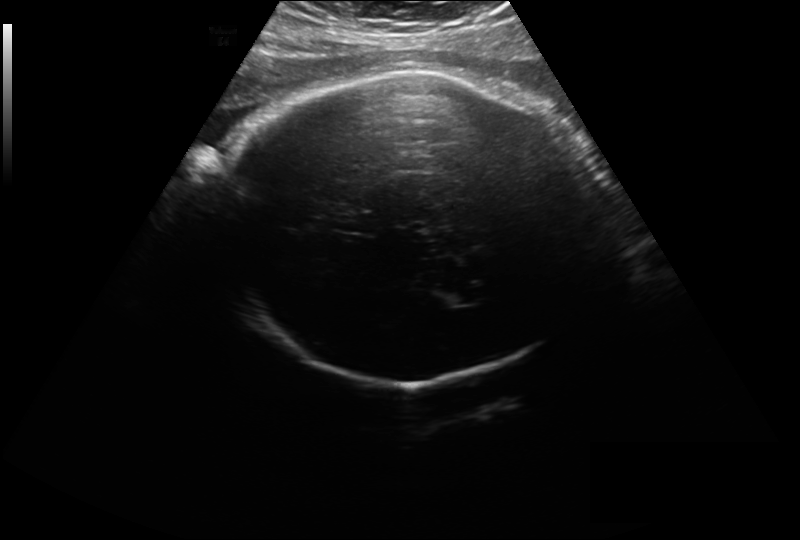
From this fetal ultrasound, estimate the head circumference (image width 237.5 mm).

Head circumference: 329.3 mm.